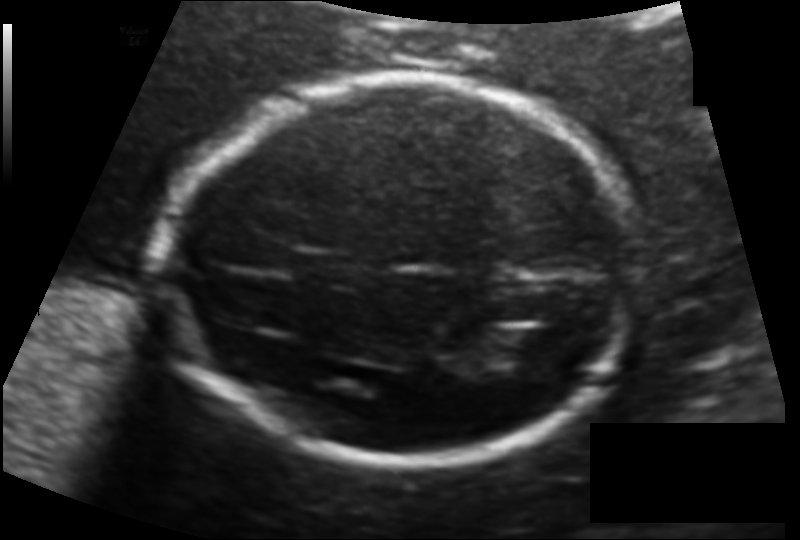
Estimate the fetal head circumference from this 2D ultrasound. Image width: 98.0 mm.

Head circumference: 171.9 mm.